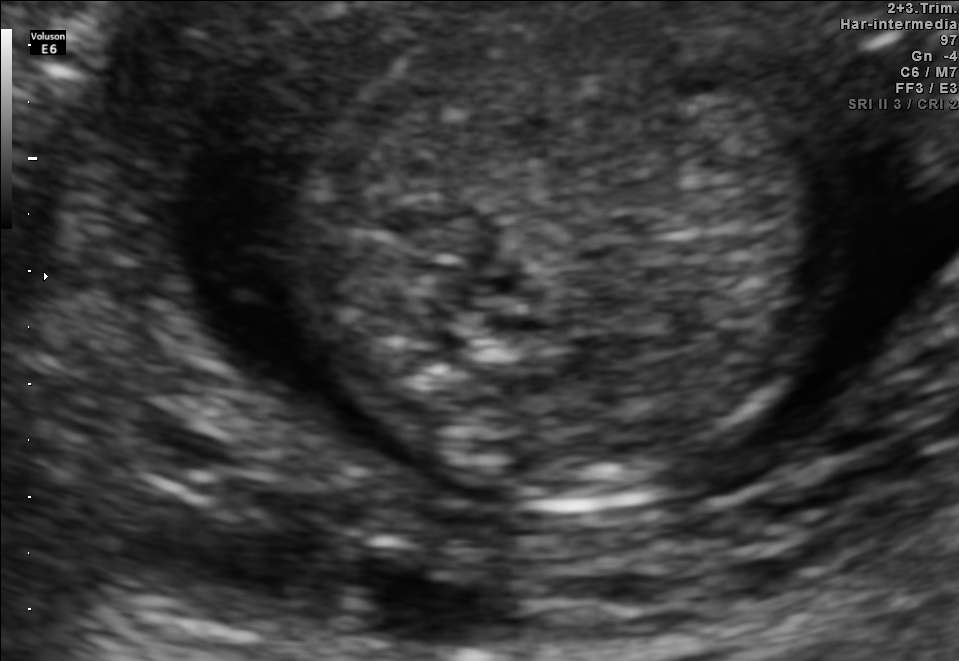
Which standard ultrasound plane is shown: fetal abdomen, fetal brain, fetal femur, fetal thorax, maternal cervix, or other? If it's fetal brain and one of the three standard brain planes (trans-thalamic, trans-cerebellum, trans-ventricular), name which.

Fetal abdomen